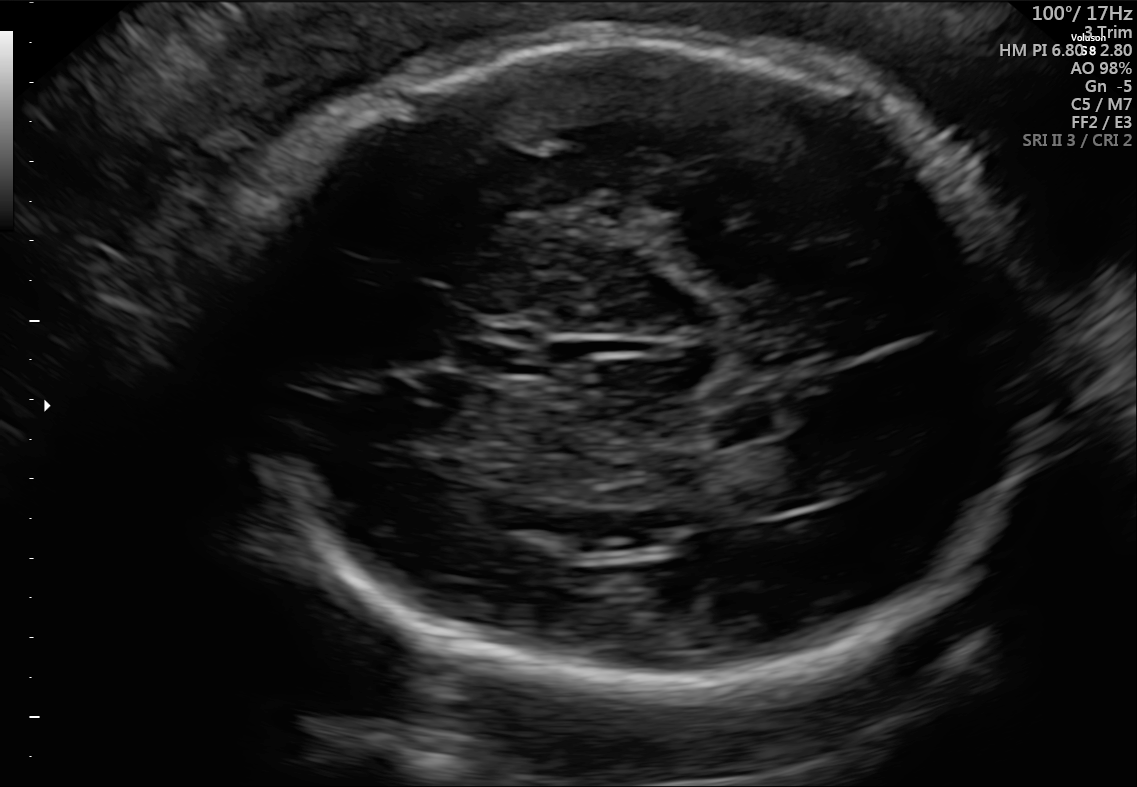
Which standard ultrasound plane is shown: fetal abdomen, fetal brain, fetal femur, fetal thorax, maternal cervix, or other? If it's fetal brain and one of the three standard brain planes (trans-thalamic, trans-cerebellum, trans-ventricular), name which.

Fetal brain (trans-thalamic plane)